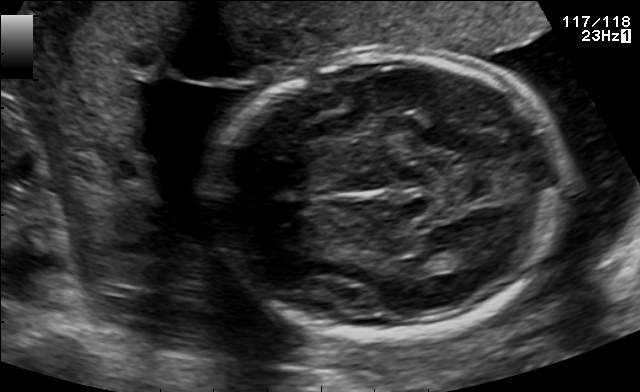
This is a 2D ultrasound frame. Does it show fetal abdomen, fetal brain, fetal femur, fetal thorax, maternal cervix, or other? If it's fetal brain and one of the three standard brain planes (trans-thalamic, trans-cerebellum, trans-ventricular), name which.

Fetal brain (trans-thalamic plane)